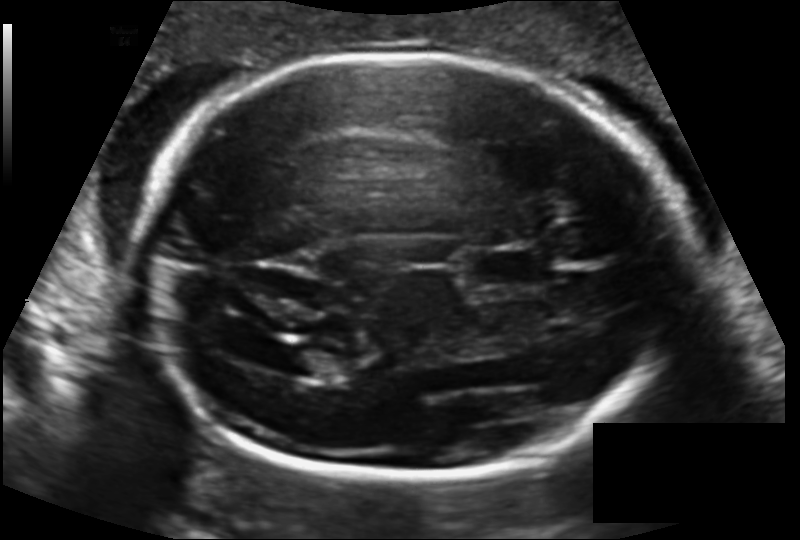
In this fetal head ultrasound, give the bounding box of the cavum septum pellucidum. Image width: 112.0 mm.

[467,243,551,294]